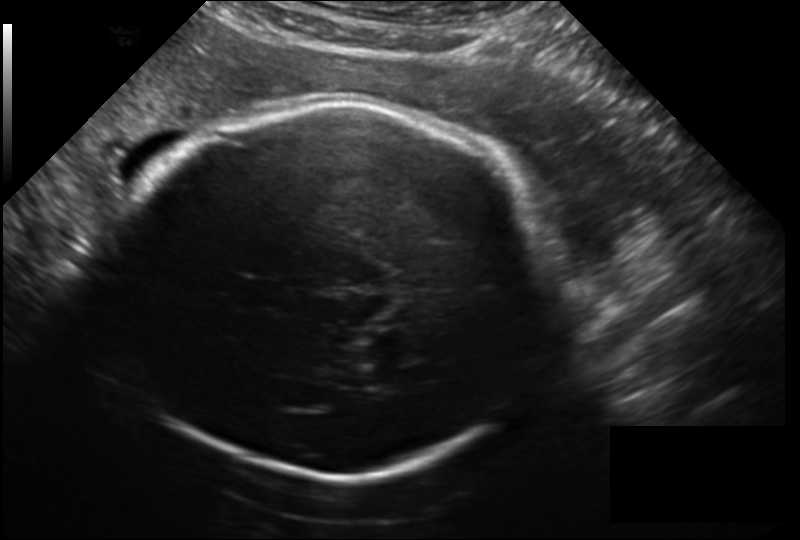
In this fetal head ultrasound, give the bounding box of the fetal head. Image width: 167.3 mm.

[116,101,546,475]